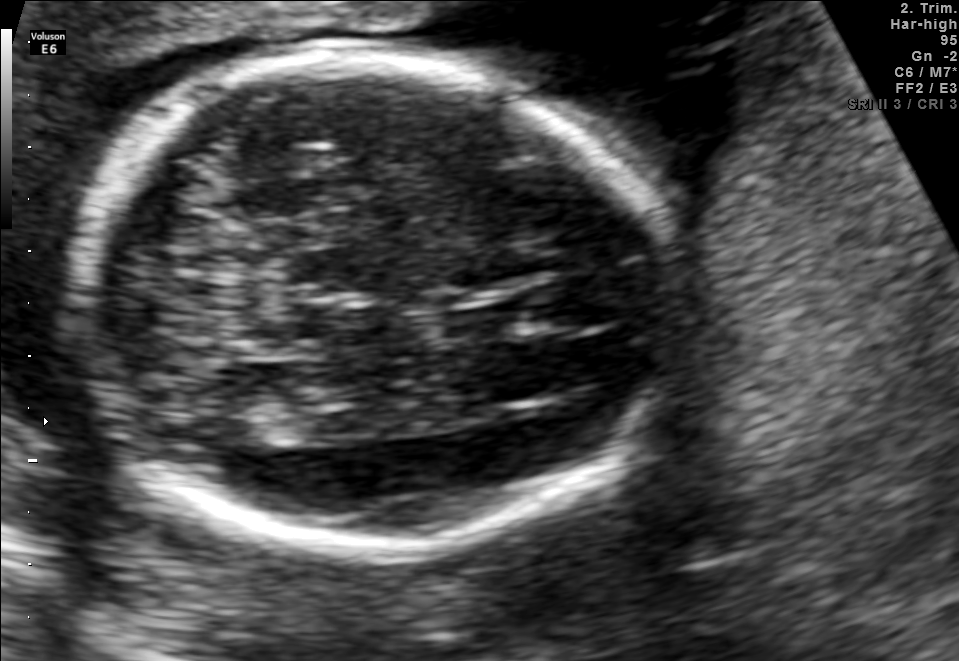
Fetal brain, trans-thalamic plane. Locate the fetal head.

Head: [71,56,688,555]